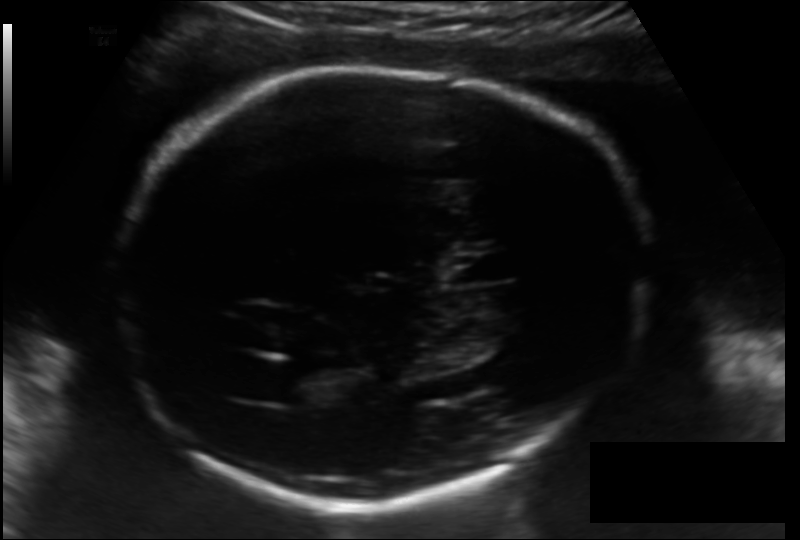
In this fetal head ultrasound, give bounding boxes for the head outline, cavum septum pellucidum (CSP), and lateral ventricle (LV), where visible. Image width: 125.8 mm.

Head: [113,64,648,504]